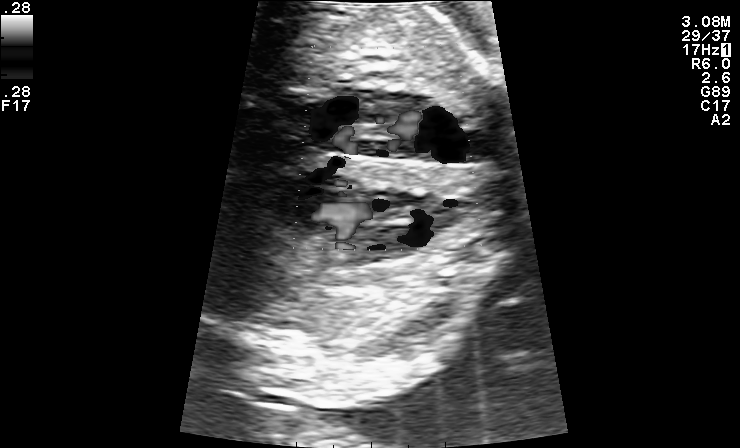
Which standard ultrasound plane is shown: fetal abdomen, fetal brain, fetal femur, fetal thorax, maternal cervix, or other? If it's fetal brain and one of the three standard brain planes (trans-thalamic, trans-cerebellum, trans-ventricular), name which.

Other